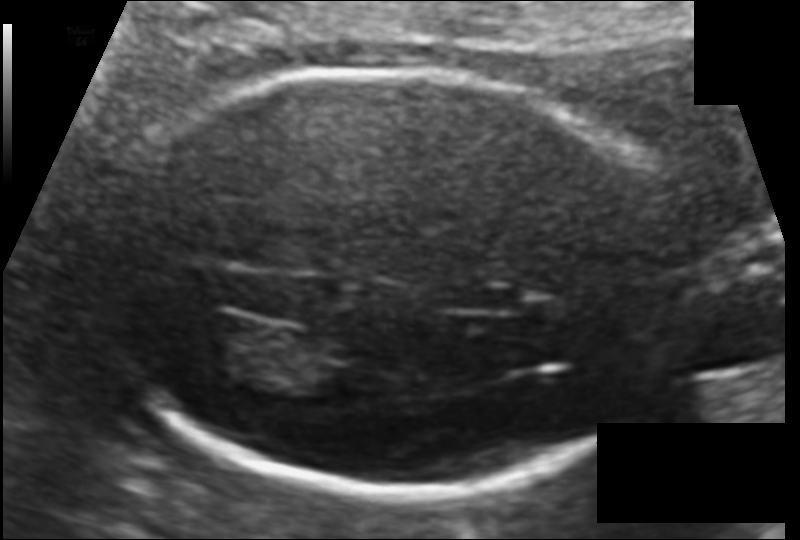
Fetal head ultrasound. Image width: 82.9 mm. Give [x1,y1,x2,y2] bounding boxes for each visible structure among: fetal head, CSP, LV.

Head: [103,73,687,490]